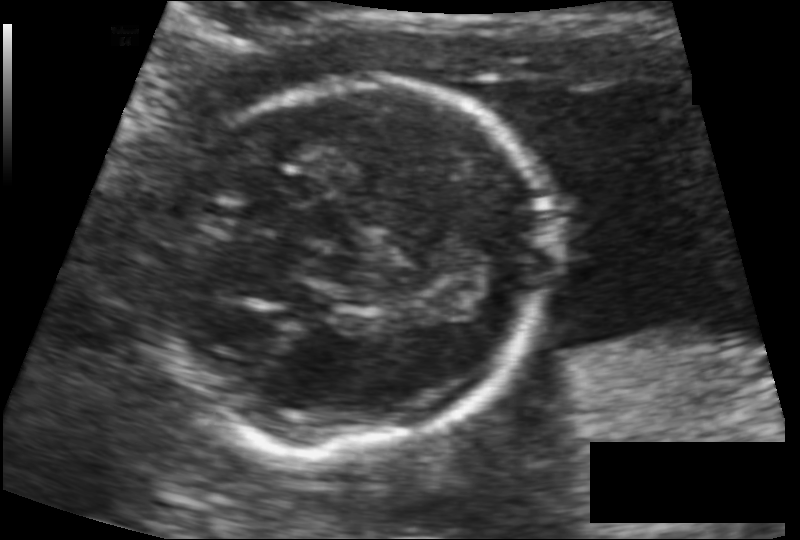
Fetal head ultrasound. Image width: 79.7 mm. Locate the fetal head and, if visible, the cavum septum pellucidum (CSP) and lateral ventricle (LV). Give bounding boxes as [x1,y1,x2,y2].

Head: [162,80,553,449]